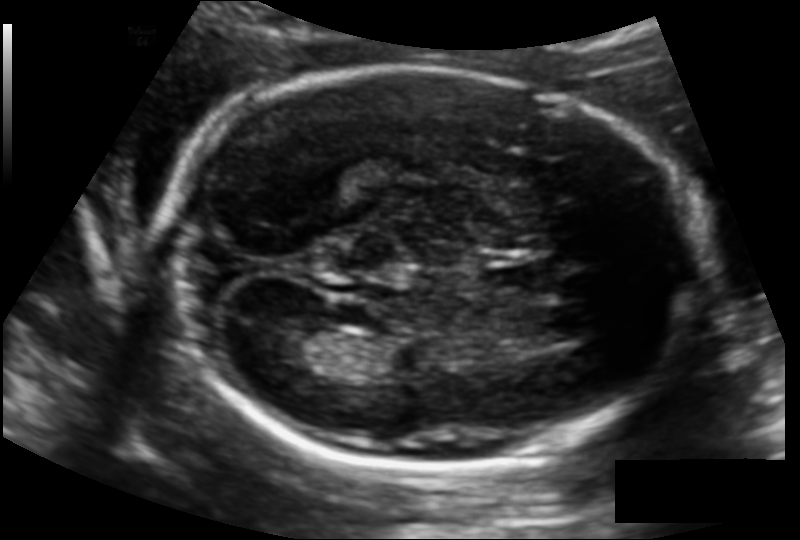
In this fetal head ultrasound, give the bounding box of the cavum septum pellucidum. Image width: 103.6 mm.

[482,255,557,299]